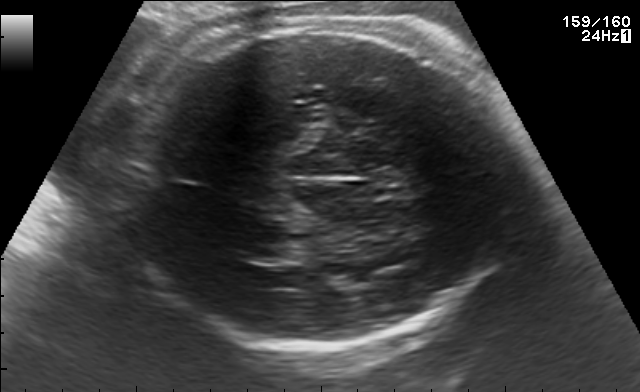
Fetal brain, trans-thalamic plane. Locate the fetal head and, if visible, the cavum septum pellucidum (CSP) and lateral ventricle (LV). Give bounding boxes as [x1,y1,x2,y2].

Head: [115,16,526,348]